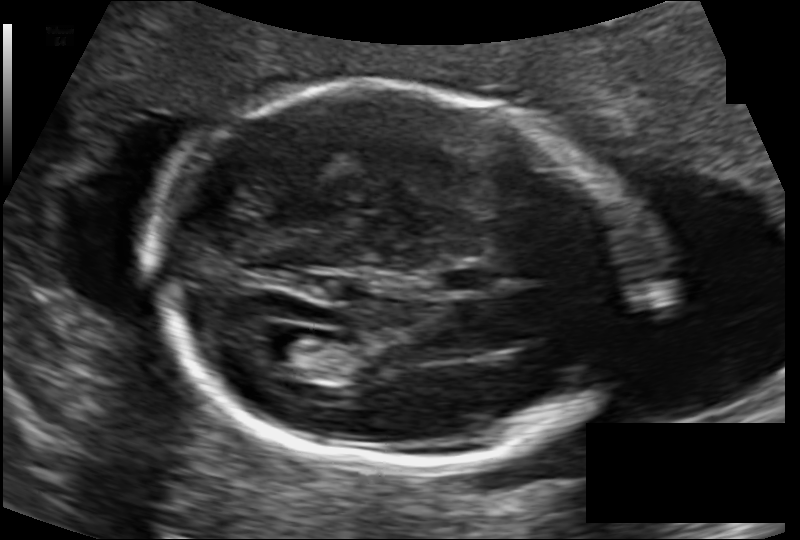
In this fetal head ultrasound, give the bounding box of the lateral ventricle. Image width: 95.8 mm.

[253,326,327,380]